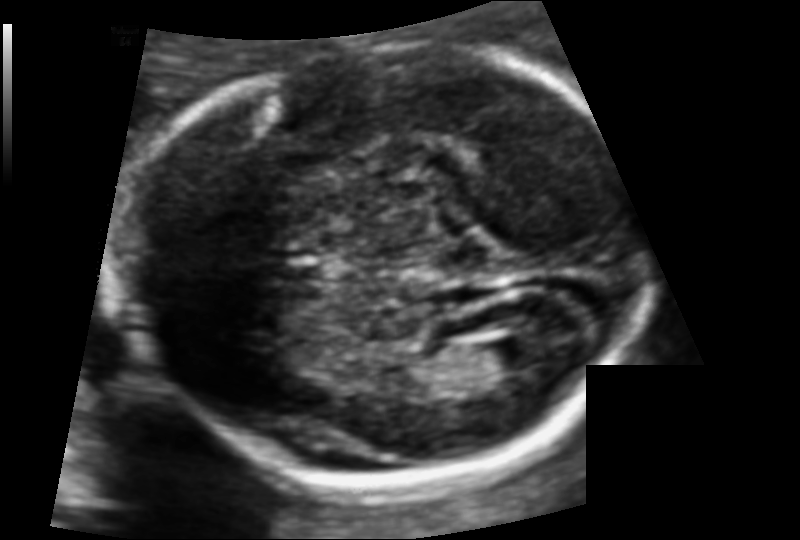
Estimate the fetal head circumference from this 2D ultrasound.

Head circumference: 163.7 mm (image width 84.2 mm).